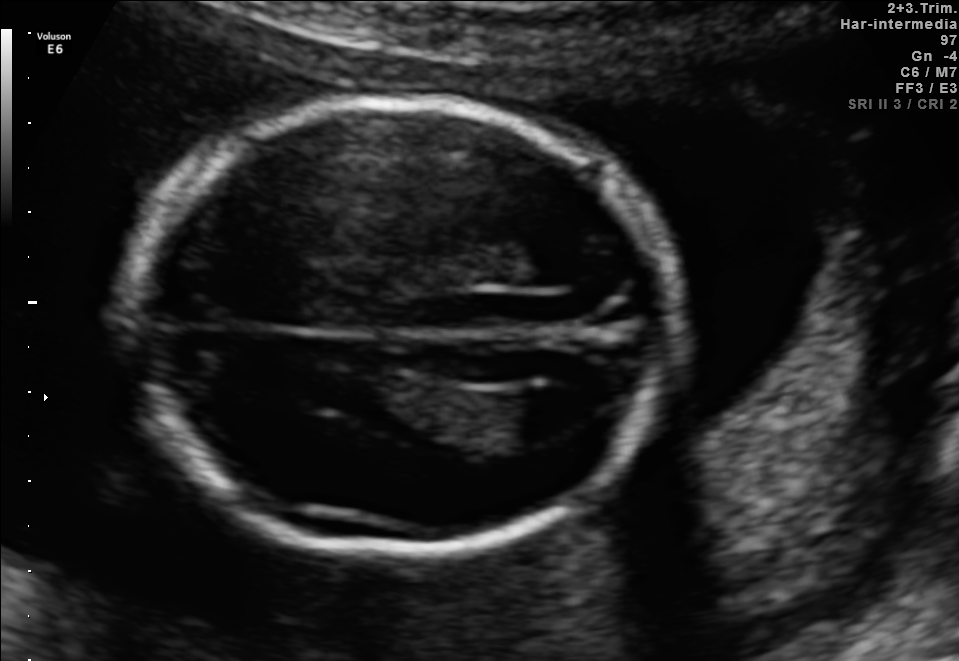
Fetal brain, trans-ventricular plane. Locate the lateral ventricle.

Lateral ventricle: [503,376,600,449]